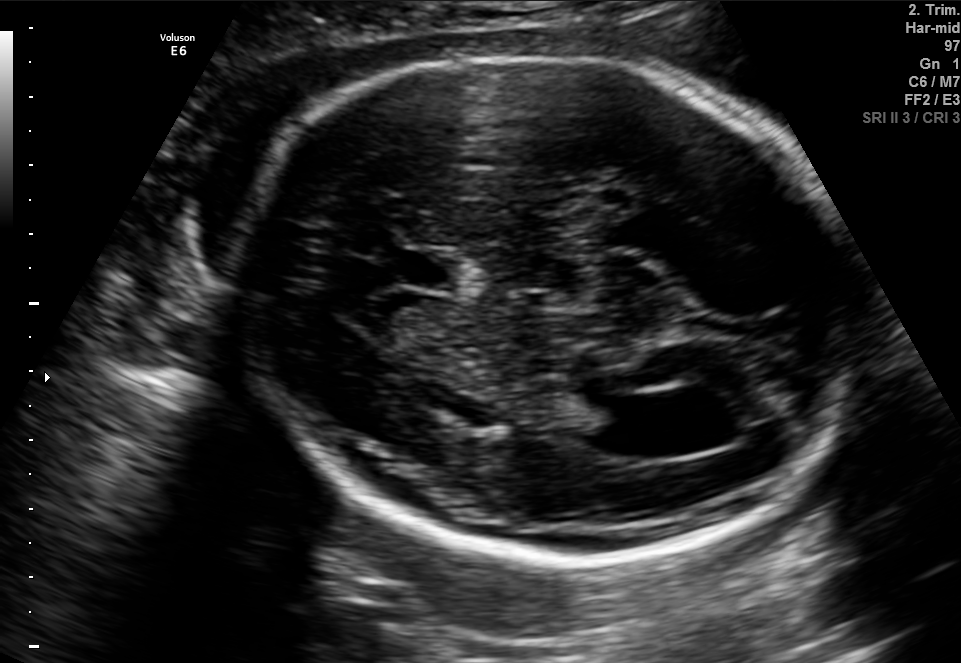
Fetal brain, trans-ventricular plane. Where is the fetal head?

Head bounding box: [221,46,862,563]